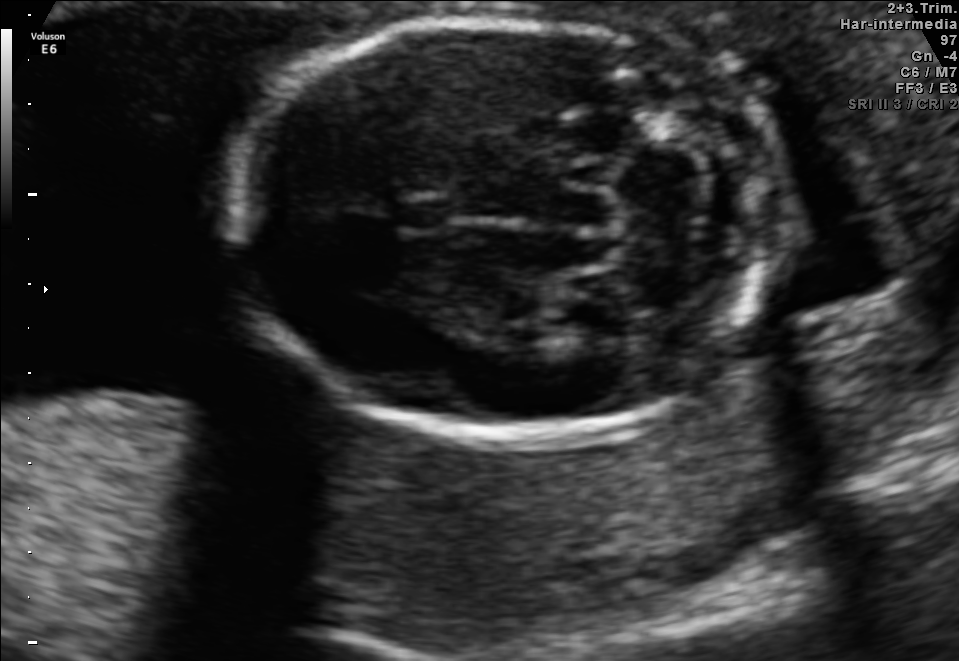
Fetal brain, trans-cerebellum plane. Where is the cavum septum pellucidum?

CSP bounding box: [392,194,455,236]